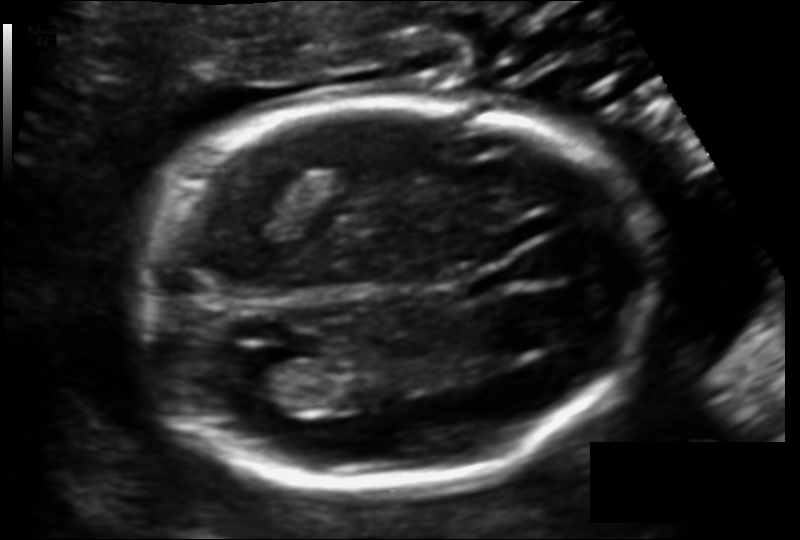
In this fetal head ultrasound, give bounding boxes for the head outline, cavum septum pellucidum (CSP), and lateral ventricle (LV), where visible. Image width: 97.3 mm.

Head: [138,100,649,491]
Lateral ventricle: [241,357,319,413]